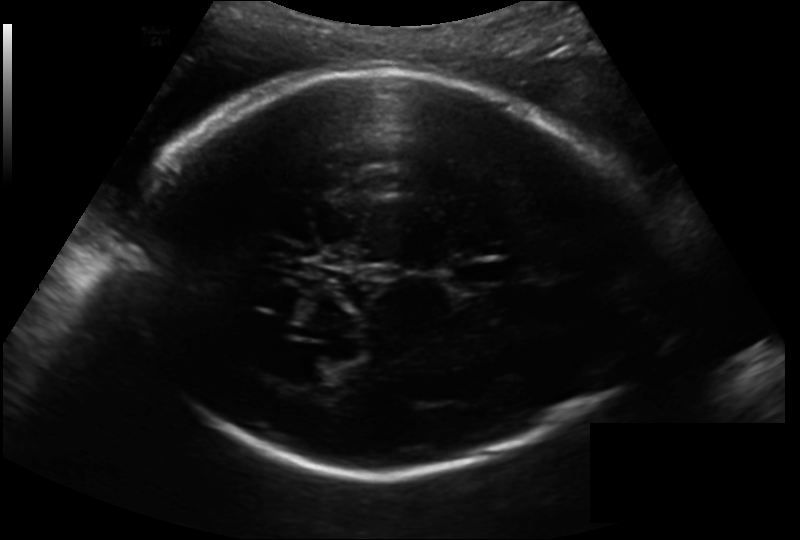
In this fetal head ultrasound, give bounding boxes for the head outline, cavum septum pellucidum (CSP), and lateral ventricle (LV), where visible. Image width: 154.5 mm.

Head: [128,71,640,474]
CSP: [447,256,510,291]
Lateral ventricle: [284,355,340,385]